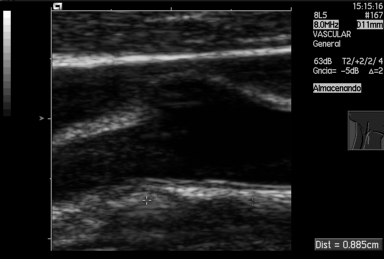
Classify this ultrasound image as one of these — fetal abdomen, fetal brain, fetal femur, fetal thorax, maternal cervix, or other. If it's fetal brain and one of the three standard brain planes (trans-thalamic, trans-cerebellum, trans-ventricular), name which.

Other